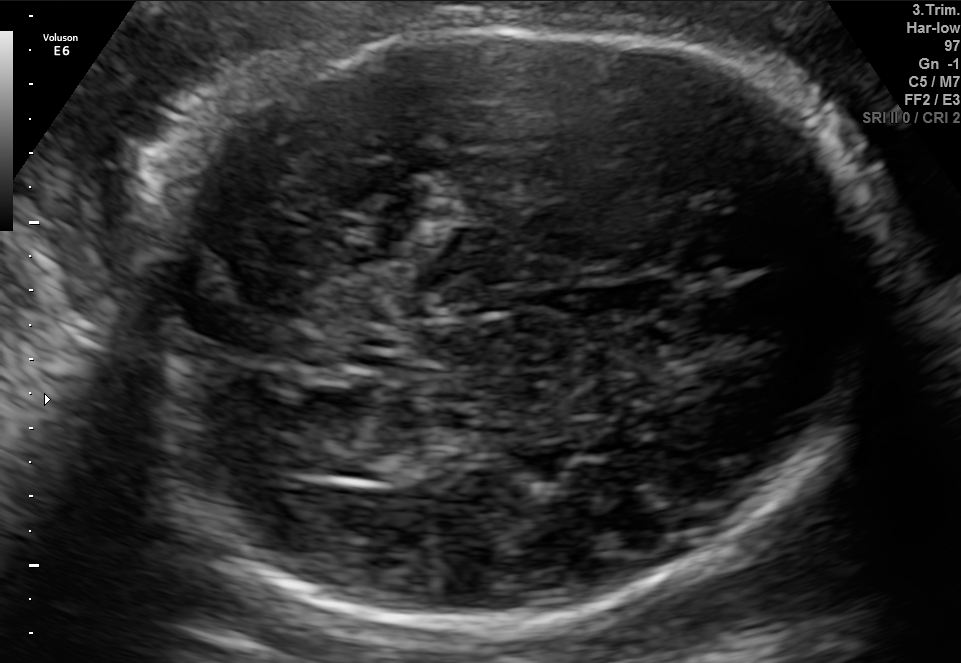
Fetal brain, trans-thalamic plane. Where is the fetal head?

Head bounding box: [146,24,879,631]